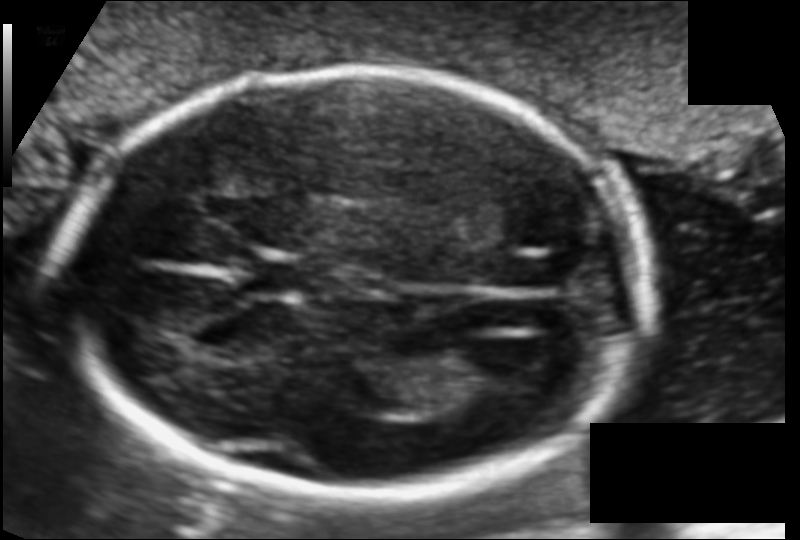
Fetal head ultrasound. Image width: 87.9 mm. Locate the fetal head and, if visible, the cavum septum pellucidum (CSP) and lateral ventricle (LV). Give bounding boxes as [x1,y1,x2,y2].

Head: [69,69,644,495]
CSP: [243,252,311,302]
Lateral ventricle: [458,340,548,389]